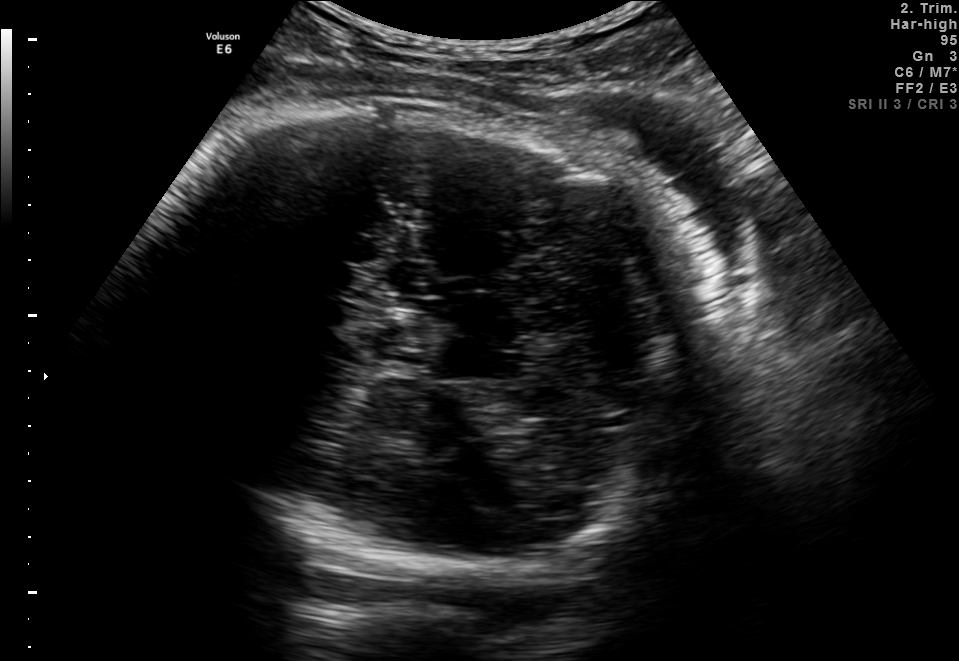
Fetal brain, trans-thalamic plane. Where is the fetal head?

Head bounding box: [131,105,686,570]